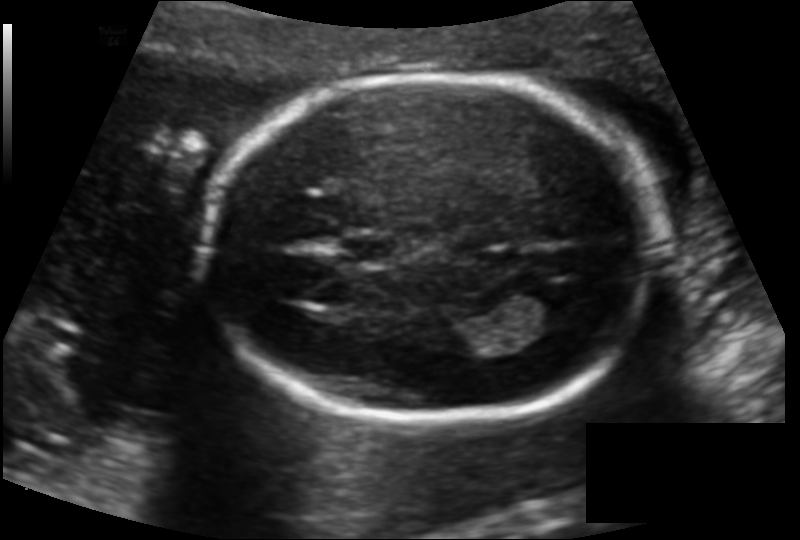
What is the fetal head circumference? Image width is 104.1 mm.

172.0 mm